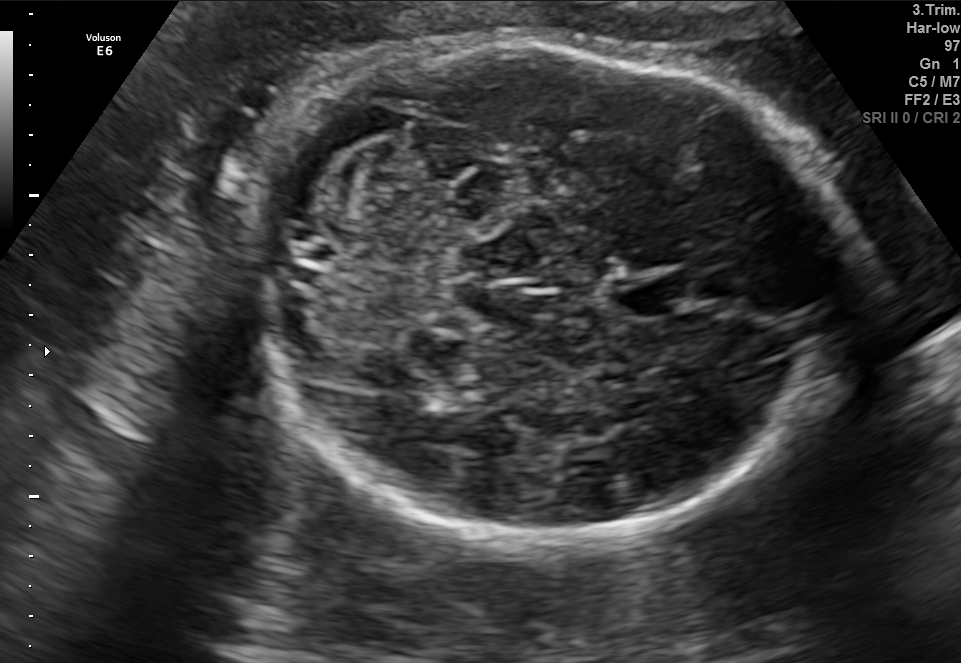
Fetal brain, trans-cerebellum plane. Locate the cavum septum pellucidum.

CSP: [609,265,696,329]